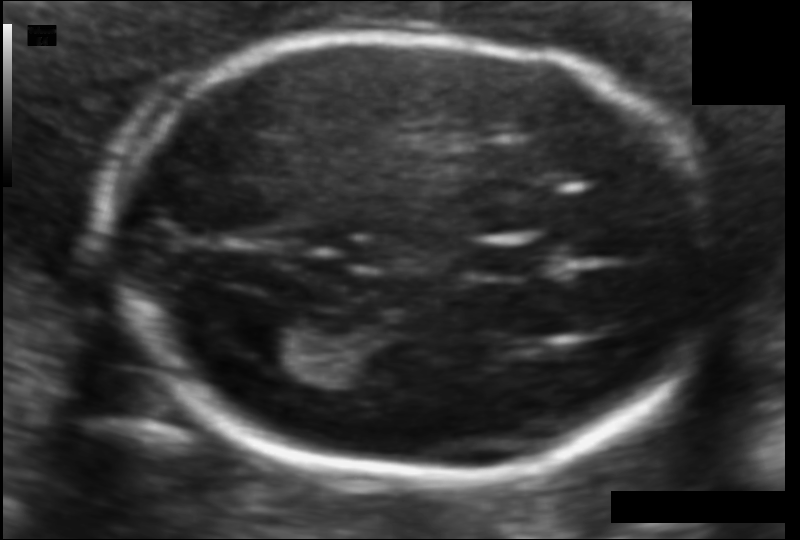
Fetal head ultrasound. Image width: 75.5 mm. Locate the cavum septum pellucidum.

CSP: [471,240,539,279]